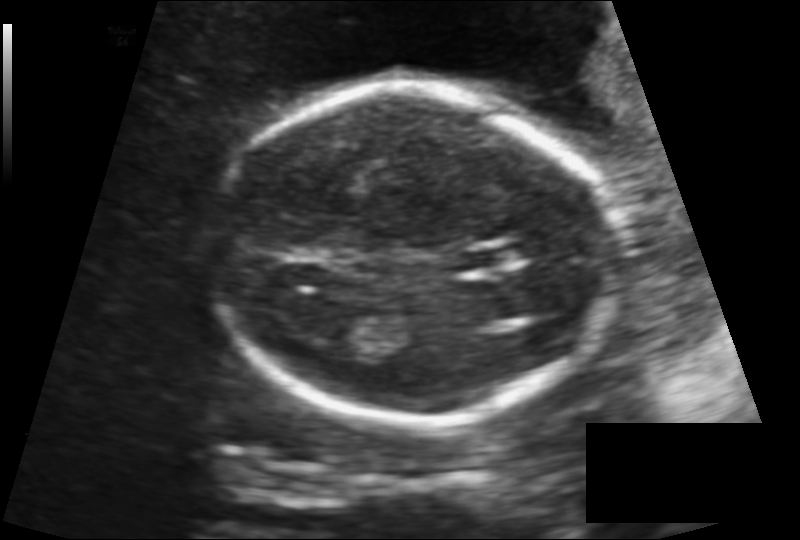
Estimate the fetal head circumference from this 2D ultrasound. Image width: 110.1 mm.

Head circumference: 168.3 mm.